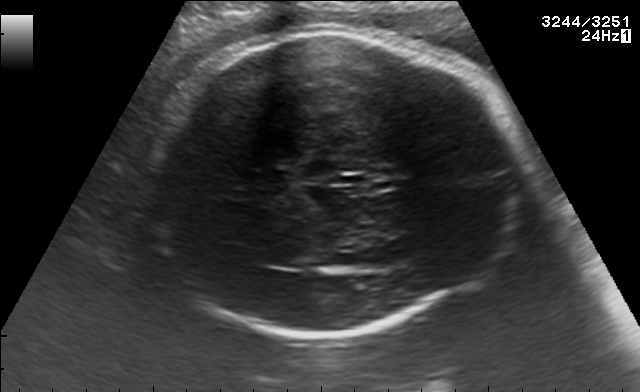
Fetal brain, trans-thalamic plane. Where is the fetal head?

Head bounding box: [143,34,514,334]